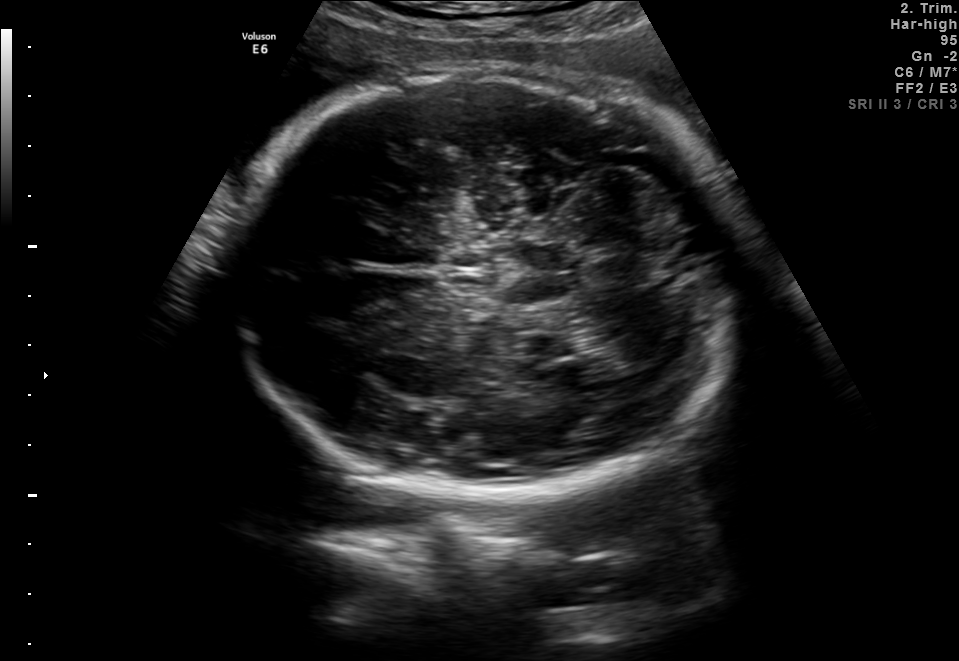
In this fetal brain, trans-cerebellum plane, give the bounding box of the fetal head.

[233,69,736,496]